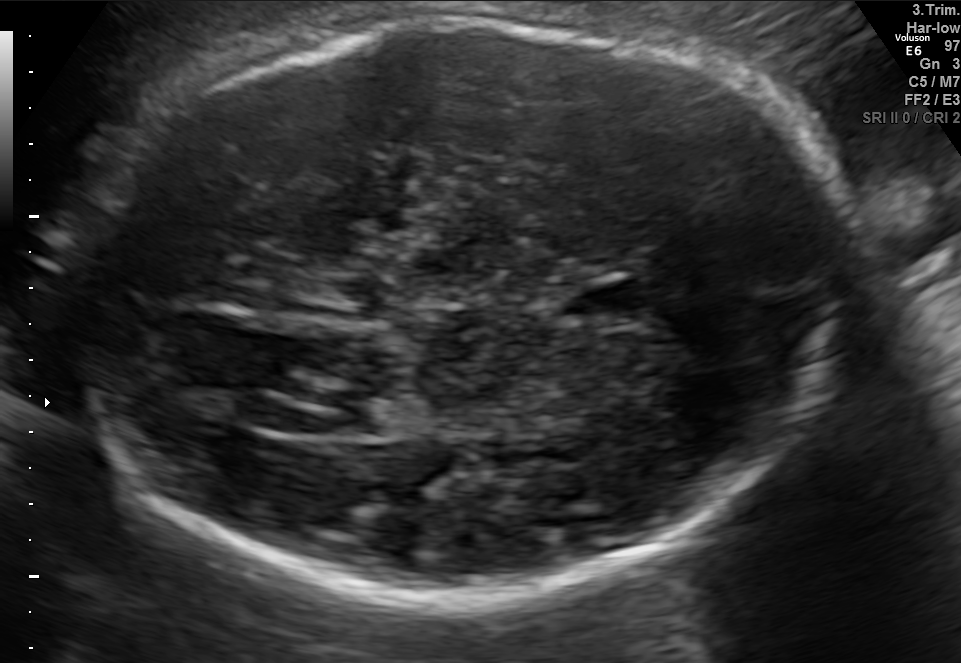
Which standard ultrasound plane is shown: fetal abdomen, fetal brain, fetal femur, fetal thorax, maternal cervix, or other? If it's fetal brain and one of the three standard brain planes (trans-thalamic, trans-cerebellum, trans-ventricular), name which.

Fetal brain (trans-ventricular plane)